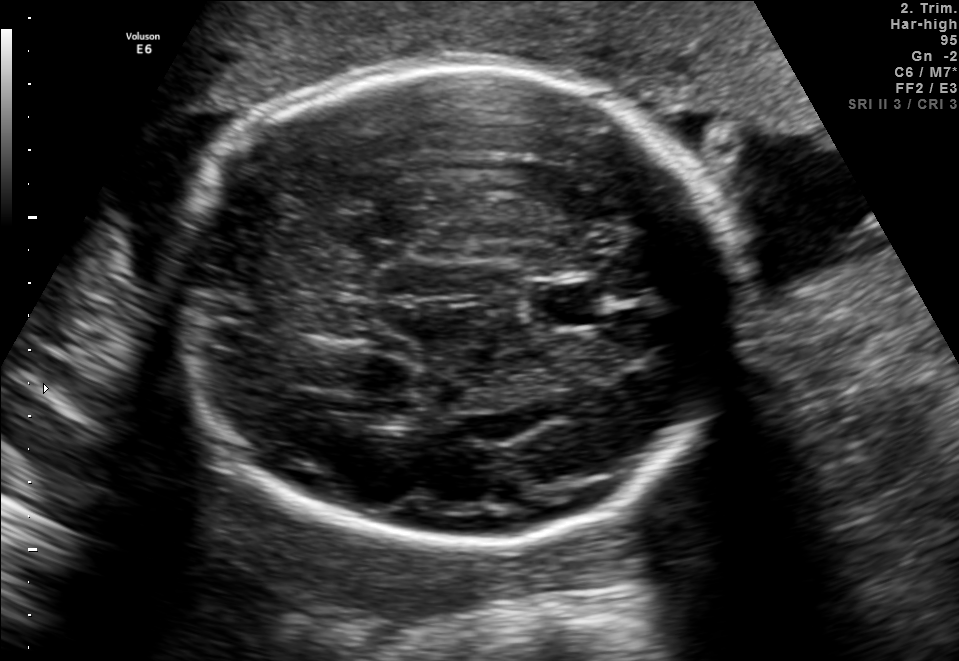
Fetal brain, trans-thalamic plane. Locate the fetal head and, if visible, the cavum septum pellucidum (CSP) and lateral ventricle (LV). Give bounding boxes as [x1,y1,x2,y2].

Head: [174,64,731,547]
CSP: [533,281,603,330]
Lateral ventricle: [351,397,422,428]